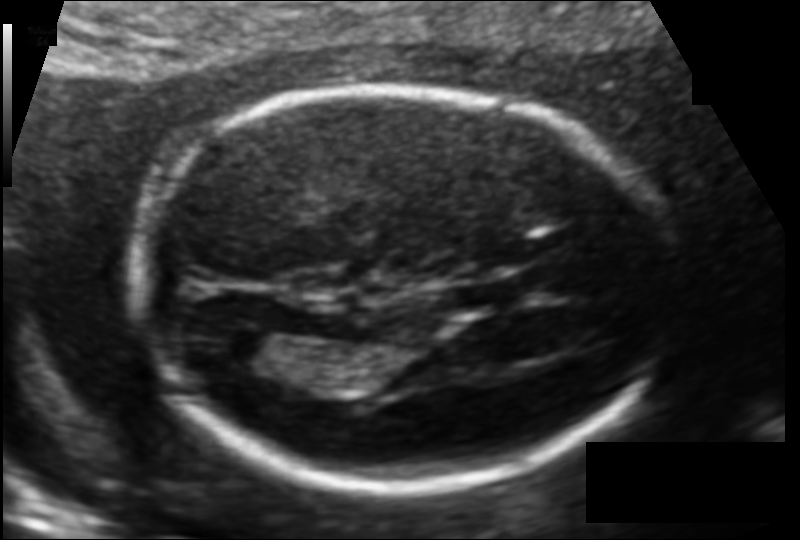
Fetal head ultrasound. Image width: 87.0 mm. Give [x1,y1,x2,y2] bounding boxes for each visible structure among: fetal head, CSP, LV.

Head: [138,88,665,489]
Lateral ventricle: [214,326,289,374]